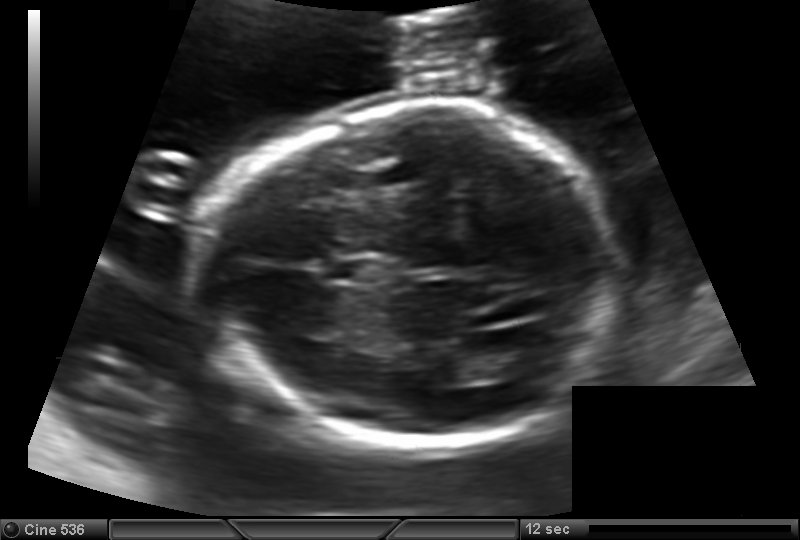
In this fetal head ultrasound, give the bounding box of the fetal head. Image width: 115.2 mm.

[201,104,619,449]